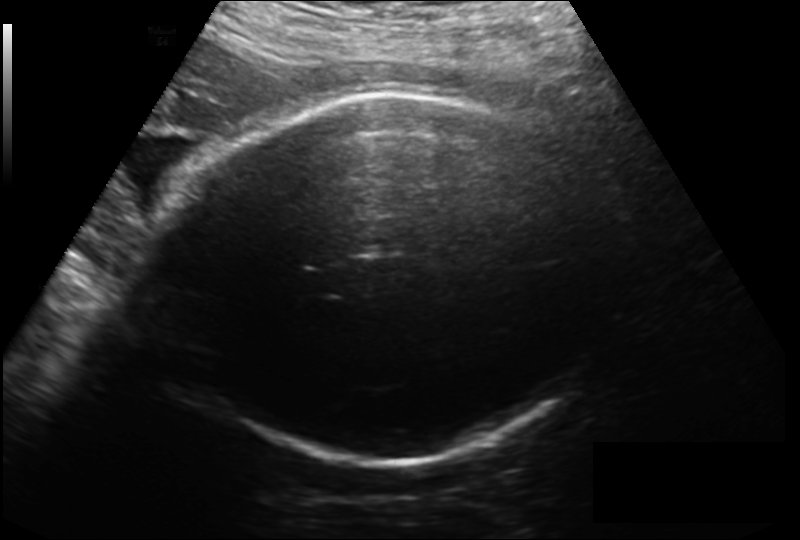
Fetal head ultrasound. Image width: 171.5 mm. Give [x1,y1,x2,y2] bounding boxes for each visible structure among: fetal head, CSP, LV.

Head: [159,94,609,462]